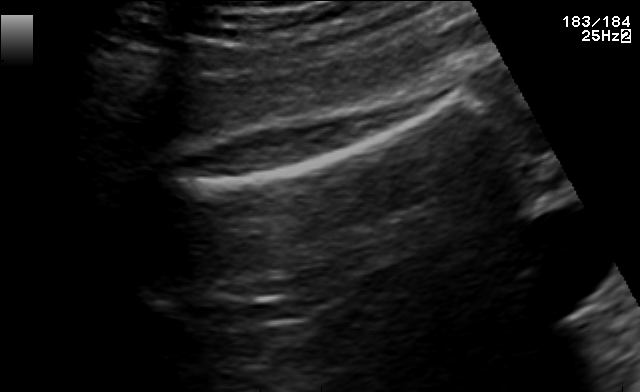
This is a 2D ultrasound frame. Does it show fetal abdomen, fetal brain, fetal femur, fetal thorax, maternal cervix, or other? If it's fetal brain and one of the three standard brain planes (trans-thalamic, trans-cerebellum, trans-ventricular), name which.

Fetal femur